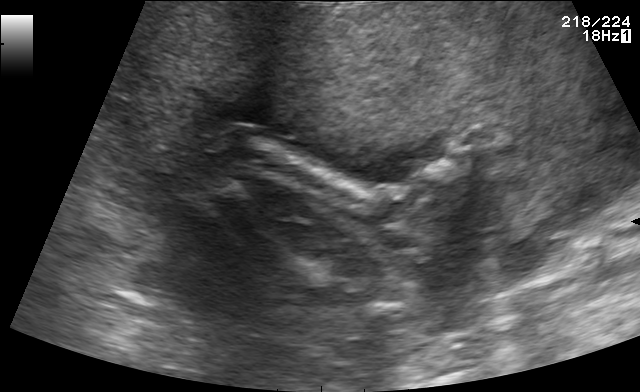
Classify this ultrasound image as one of these — fetal abdomen, fetal brain, fetal femur, fetal thorax, maternal cervix, or other. If it's fetal brain and one of the three standard brain planes (trans-thalamic, trans-cerebellum, trans-ventricular), name which.

Other